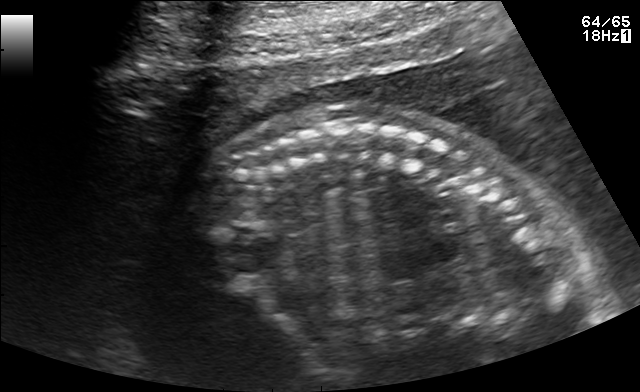
Classify this ultrasound image as one of these — fetal abdomen, fetal brain, fetal femur, fetal thorax, maternal cervix, or other. If it's fetal brain and one of the three standard brain planes (trans-thalamic, trans-cerebellum, trans-ventricular), name which.

Other